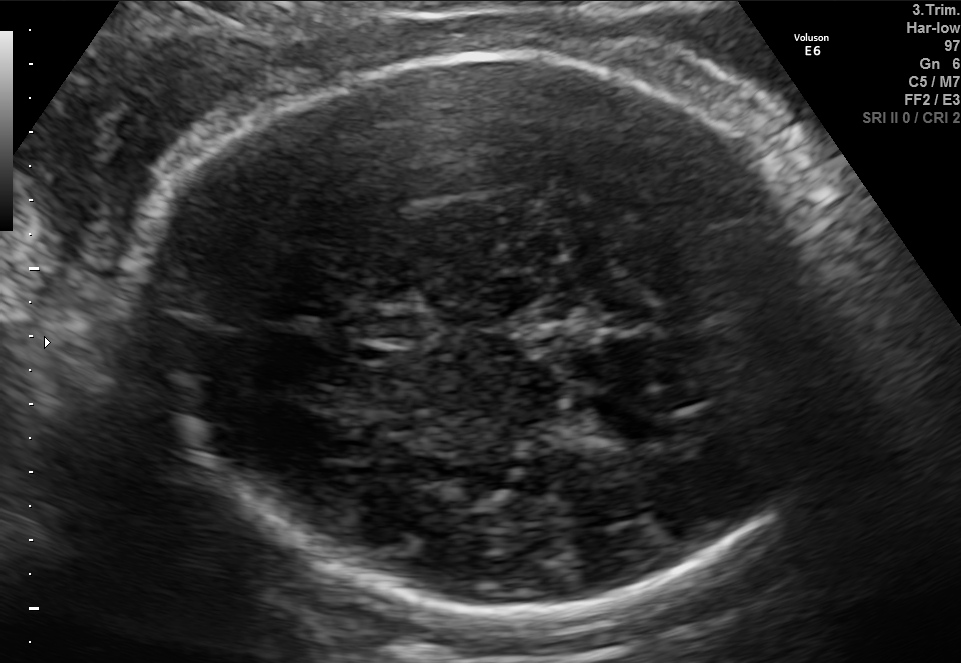
Fetal brain, trans-thalamic plane. Where is the cavum septum pellucidum?

CSP bounding box: [355,308,420,344]